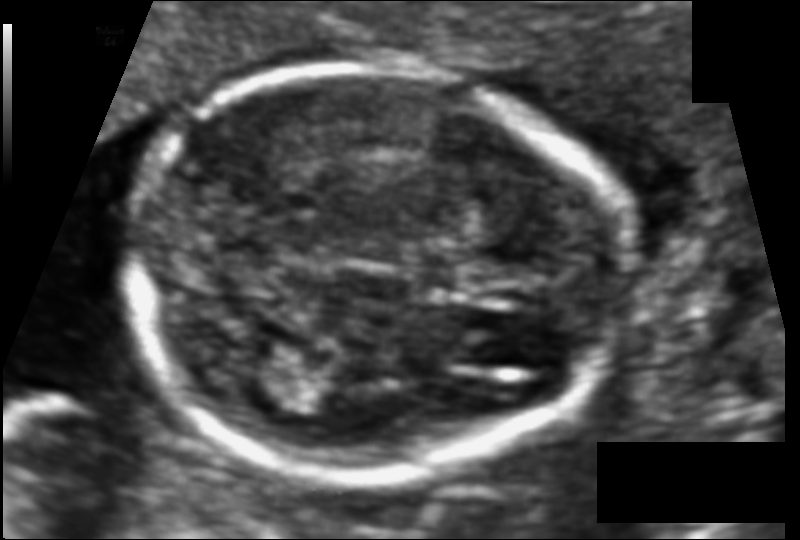
Fetal head ultrasound. Image width: 65.0 mm. Give [x1,y1,x2,y2] bounding boxes for each visible structure among: fetal head, CSP, LV.

Head: [123,65,621,477]